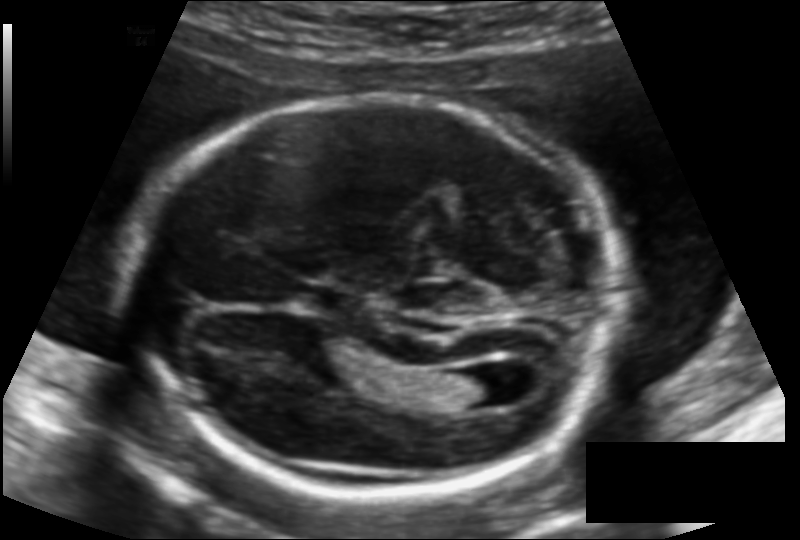
Fetal head ultrasound. Image width: 99.7 mm. Give [x1,y1,x2,y2] bounding boxes for each visible structure among: fetal head, CSP, LV.

Head: [133,95,614,494]
CSP: [299,281,359,320]
Lateral ventricle: [445,370,510,408]